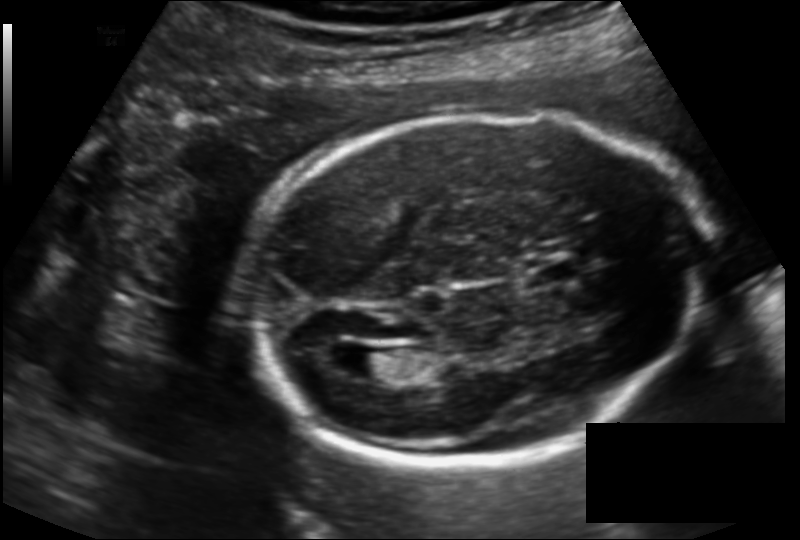
Fetal head ultrasound. Image width: 114.4 mm. Where is the lateral ventricle?

Lateral ventricle bounding box: [344,345,400,380]